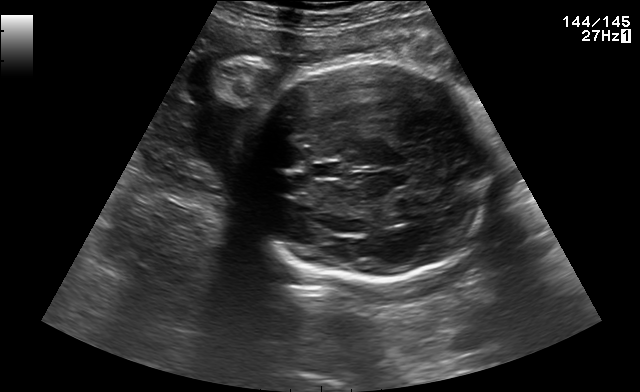
In this fetal brain, trans-thalamic plane, give the bounding box of the cavum septum pellucidum.

[312,161,344,179]